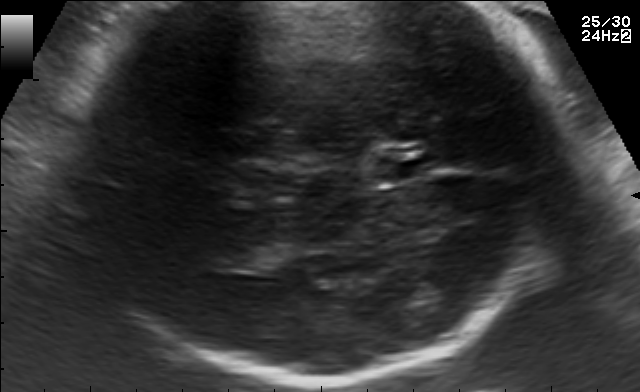
In this fetal brain, trans-thalamic plane, give bounding boxes for the cavum septum pellucidum (CSP) and lateral ventricle (LV), where visible.

CSP: [372,149,436,188]